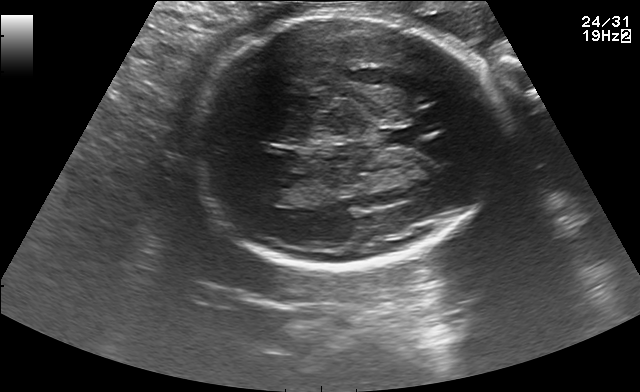
Fetal brain, trans-thalamic plane. Locate the fetal head and, if visible, the cavum septum pellucidum (CSP) and lateral ventricle (LV). Give bounding boxes as [x1,y1,x2,y2].

Head: [193,12,495,269]
CSP: [380,124,417,148]
Lateral ventricle: [253,179,301,207]